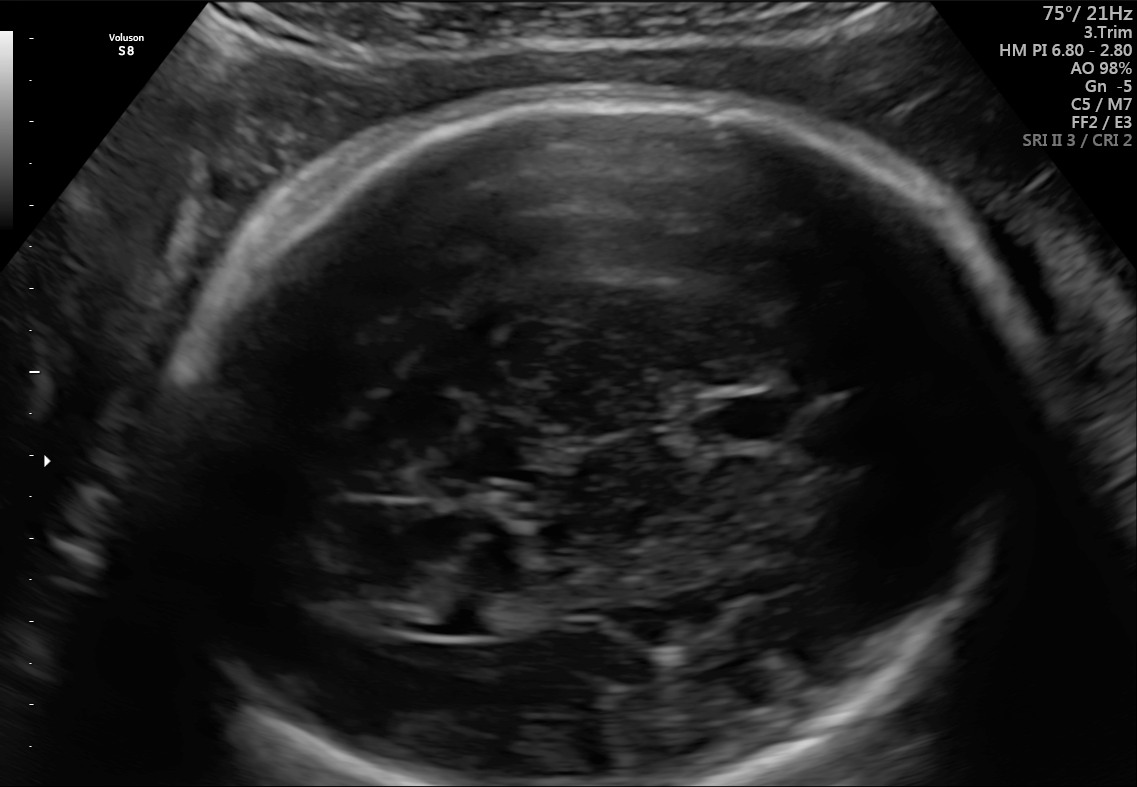
Which standard ultrasound plane is shown: fetal abdomen, fetal brain, fetal femur, fetal thorax, maternal cervix, or other? If it's fetal brain and one of the three standard brain planes (trans-thalamic, trans-cerebellum, trans-ventricular), name which.

Fetal brain (trans-ventricular plane)